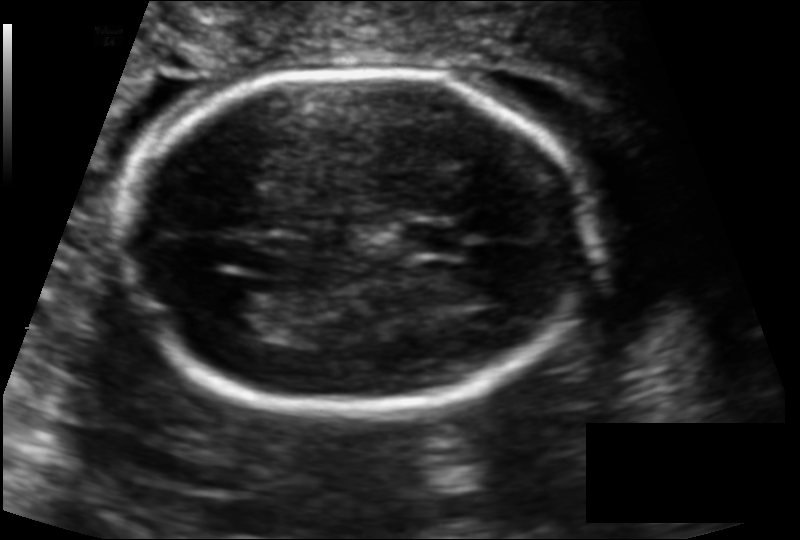
Fetal head ultrasound. Image width: 97.4 mm. Where is the cavum septum pellucidum?

CSP bounding box: [398,222,465,256]